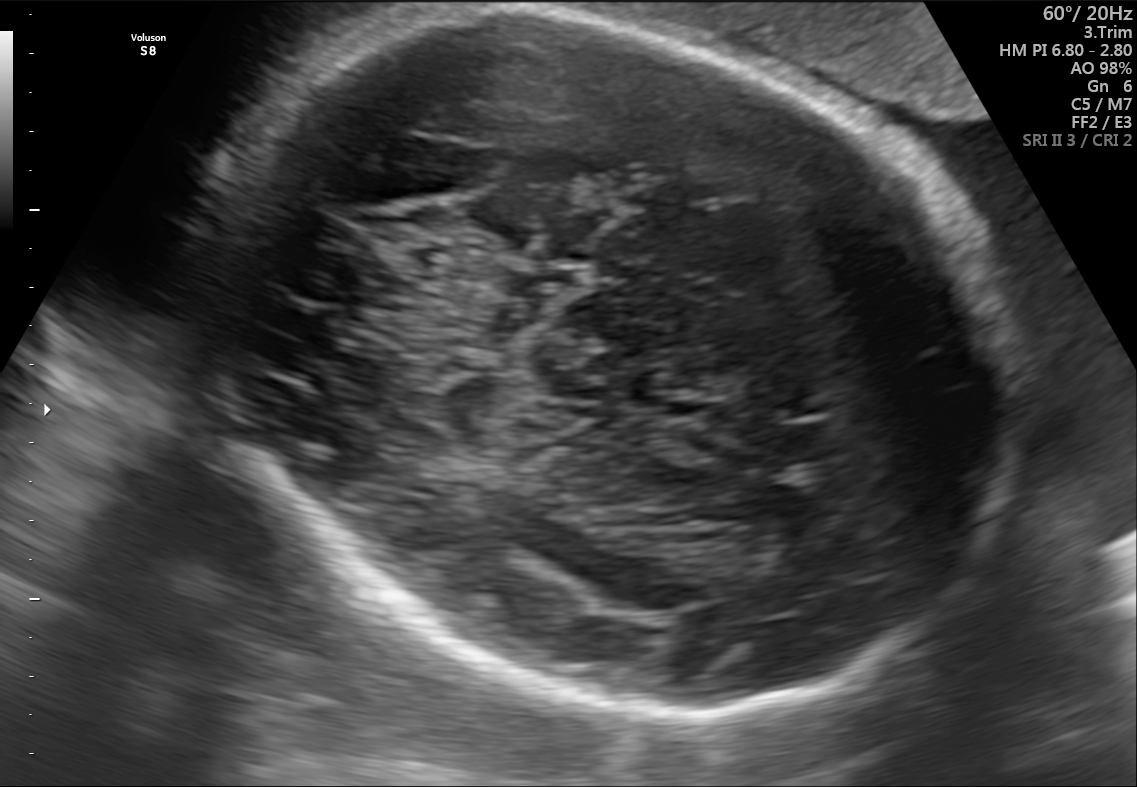
Fetal brain, trans-thalamic plane. Locate the fetal head and, if visible, the cavum septum pellucidum (CSP) and lateral ventricle (LV). Give bounding boxes as [x1,y1,x2,y2].

Head: [165,8,1020,726]